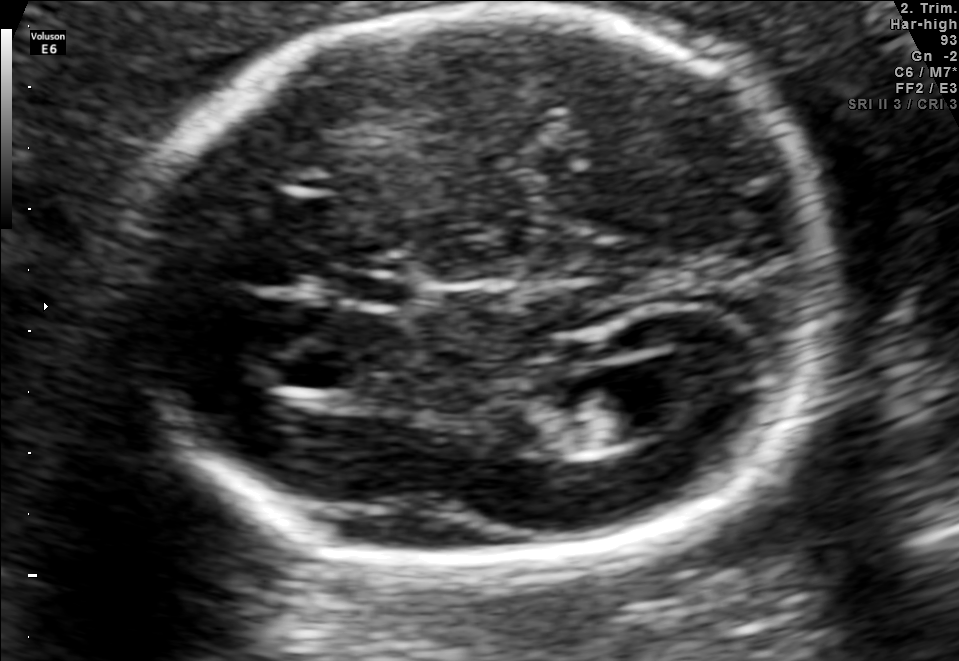
In this fetal brain, trans-ventricular plane, give the bounding box of the lateral ventricle.

[570,359,704,453]